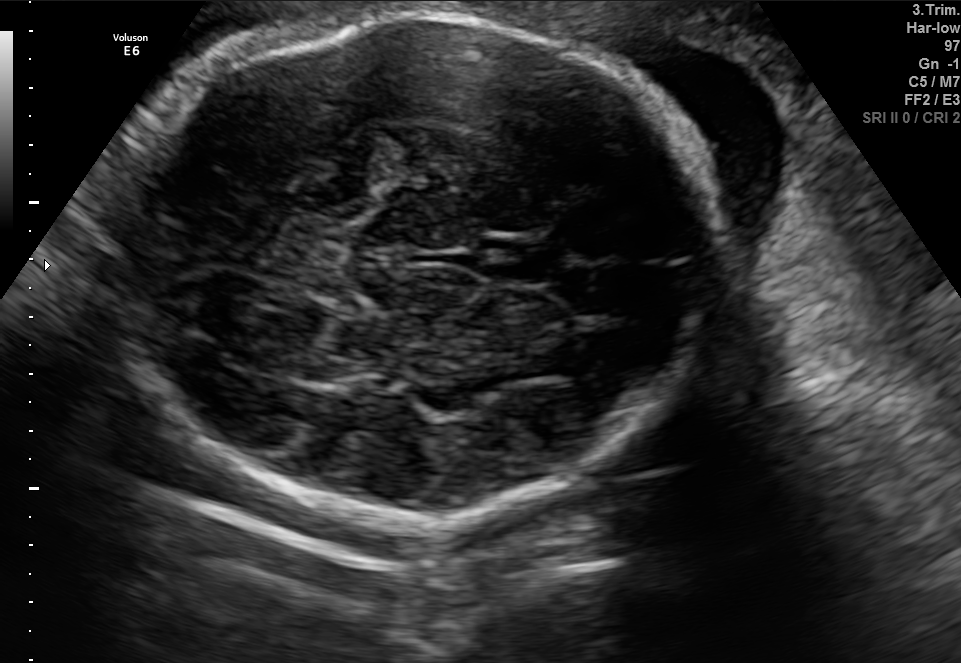
Fetal brain, trans-thalamic plane. Locate the fetal head.

Head: [124,11,725,532]